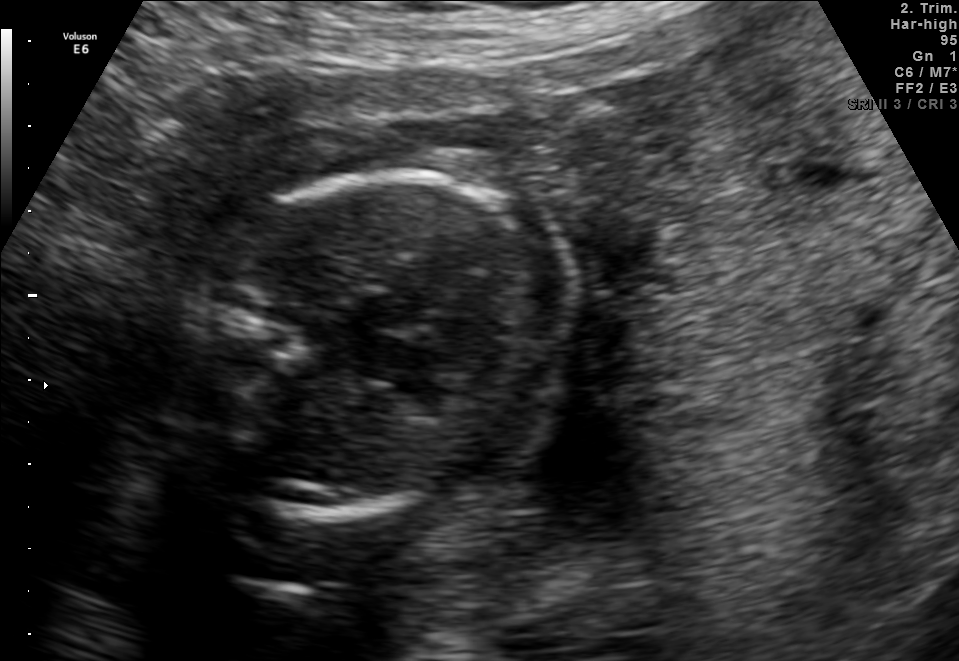
Which standard ultrasound plane is shown: fetal abdomen, fetal brain, fetal femur, fetal thorax, maternal cervix, or other? If it's fetal brain and one of the three standard brain planes (trans-thalamic, trans-cerebellum, trans-ventricular), name which.

Fetal thorax